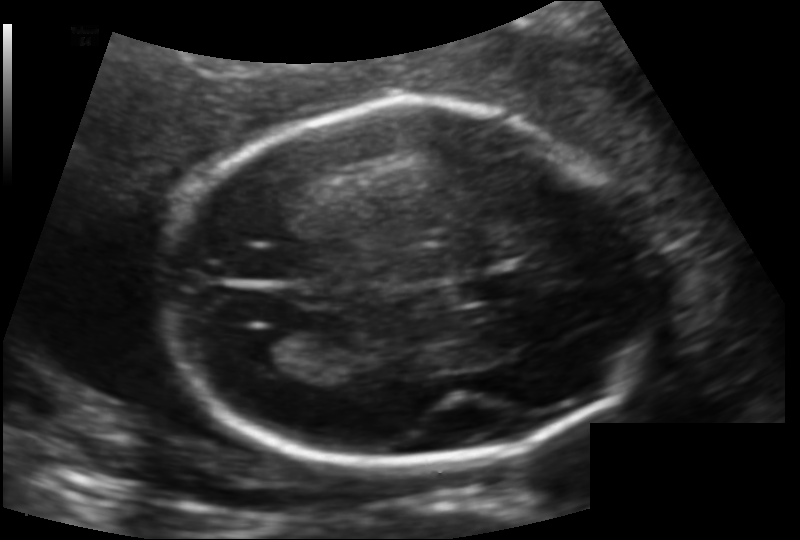
Fetal head ultrasound. Image width: 106.2 mm. Locate the lateral ventricle.

Lateral ventricle: [228,325,298,371]